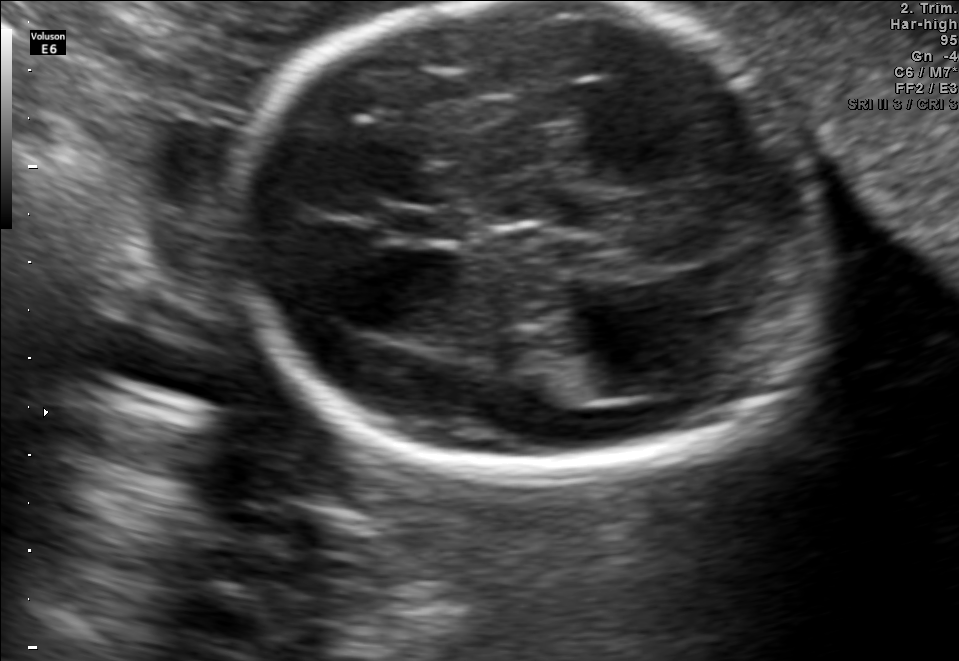
Fetal brain, trans-thalamic plane. Where is the fetal head?

Head bounding box: [230,2,823,479]